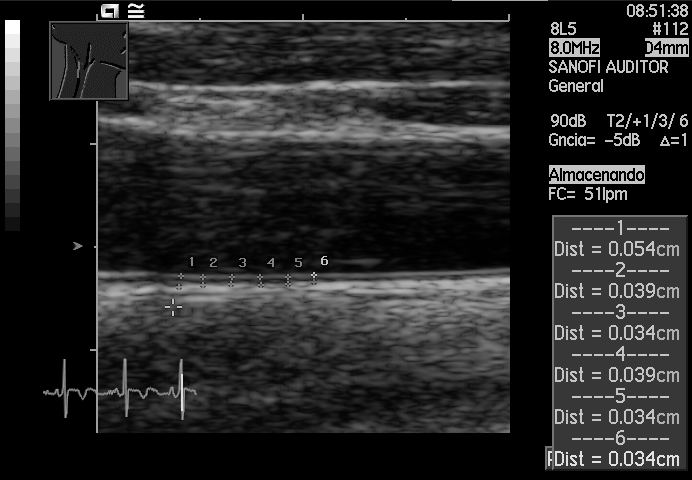
This is a 2D ultrasound frame. Does it show fetal abdomen, fetal brain, fetal femur, fetal thorax, maternal cervix, or other? If it's fetal brain and one of the three standard brain planes (trans-thalamic, trans-cerebellum, trans-ventricular), name which.

Other